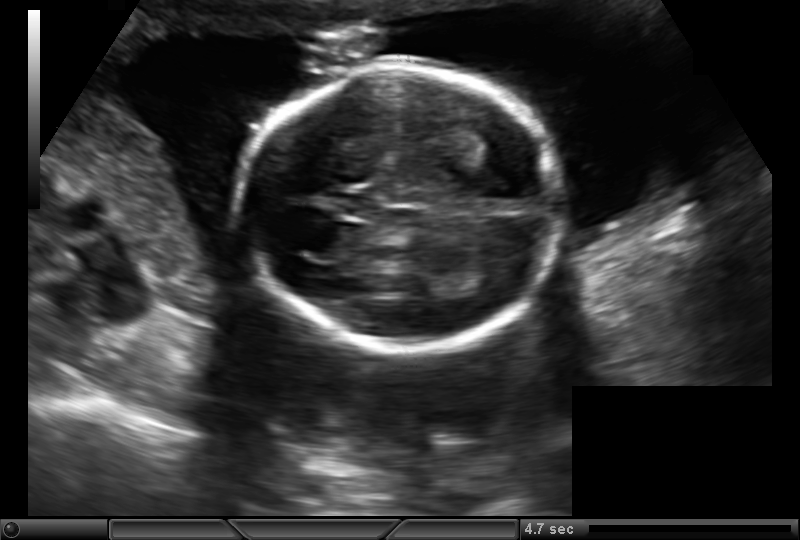
Estimate the fetal head circumference from this 2D ultrasound. Image width: 129.0 mm.

Head circumference: 160.4 mm.